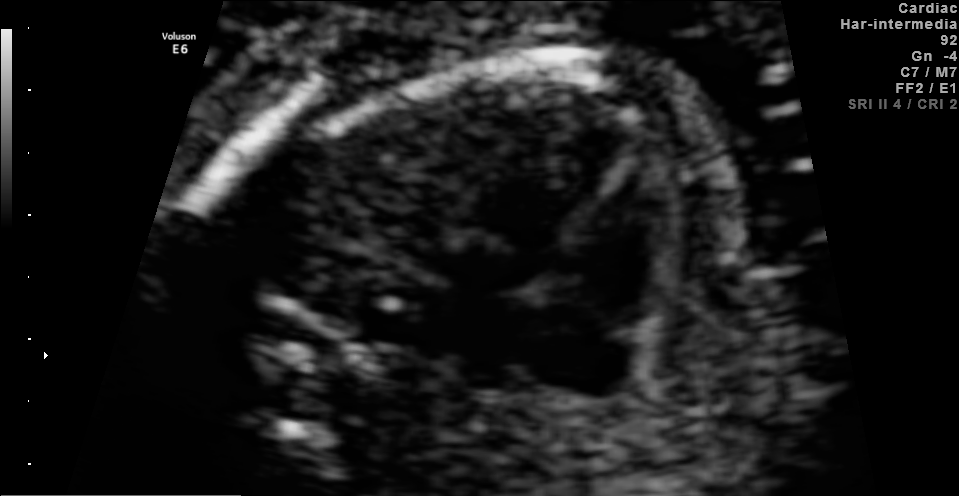
Identify the standard plane in this ultrasound image: fetal abdomen, fetal brain, fetal femur, fetal thorax, maternal cervix, or other. If it's fetal brain and one of the three standard brain planes (trans-thalamic, trans-cerebellum, trans-ventricular), name which.

Fetal thorax